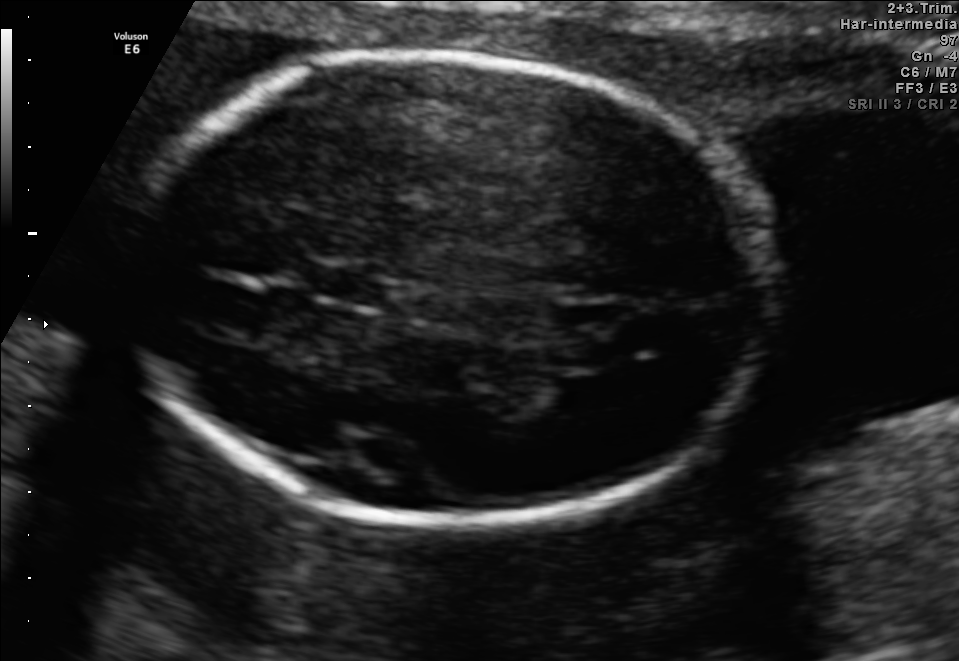
Fetal brain, trans-thalamic plane. Locate the fetal head.

Head: [123,54,770,523]